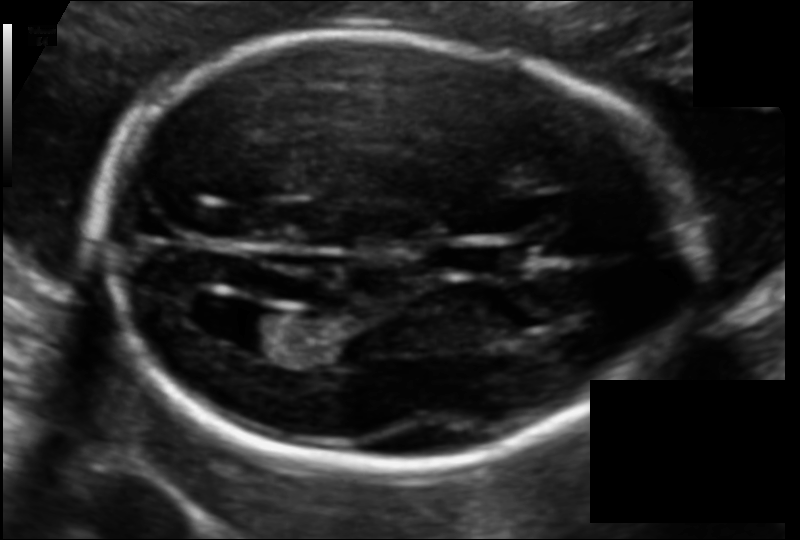
Measure the fetal head circumference shown in this ultrasound image. Image width: 86.6 mm.

Head circumference: 179.1 mm.